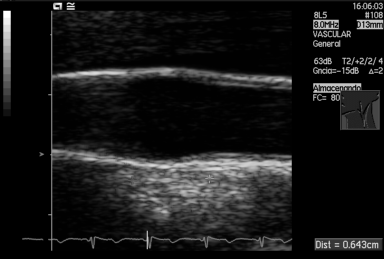
Identify the standard plane in this ultrasound image: fetal abdomen, fetal brain, fetal femur, fetal thorax, maternal cervix, or other. If it's fetal brain and one of the three standard brain planes (trans-thalamic, trans-cerebellum, trans-ventricular), name which.

Other